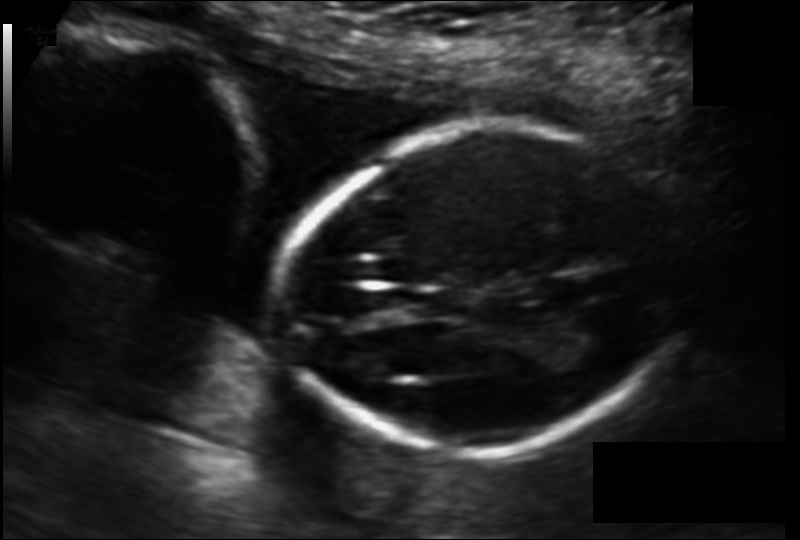
Measure the fetal head circumference shown in this ultrasound image. Image width: 102.9 mm.

Head circumference: 156.4 mm.